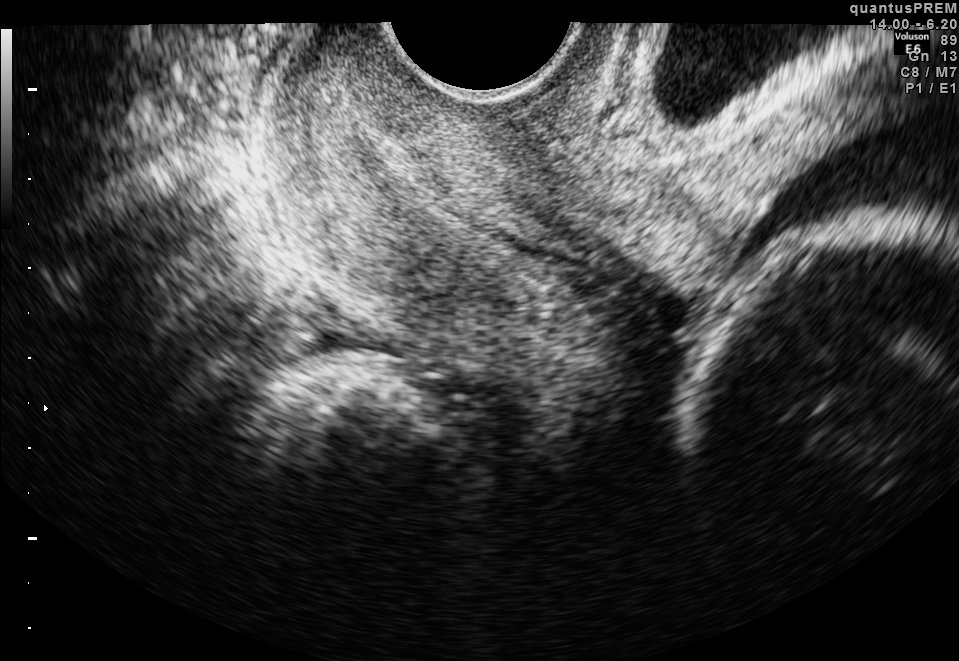
Which standard ultrasound plane is shown: fetal abdomen, fetal brain, fetal femur, fetal thorax, maternal cervix, or other? If it's fetal brain and one of the three standard brain planes (trans-thalamic, trans-cerebellum, trans-ventricular), name which.

Maternal cervix